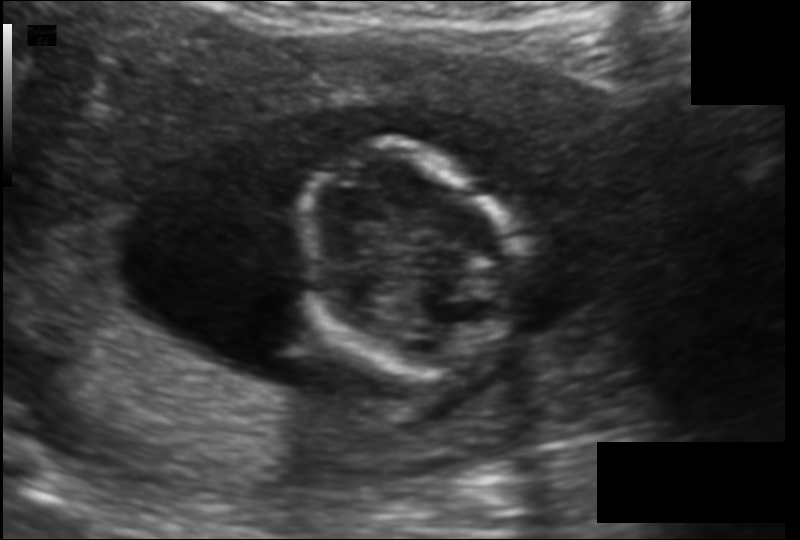
In this fetal head ultrasound, give the bounding box of the fetal head. Image width: 103.9 mm.

[298,142,516,382]